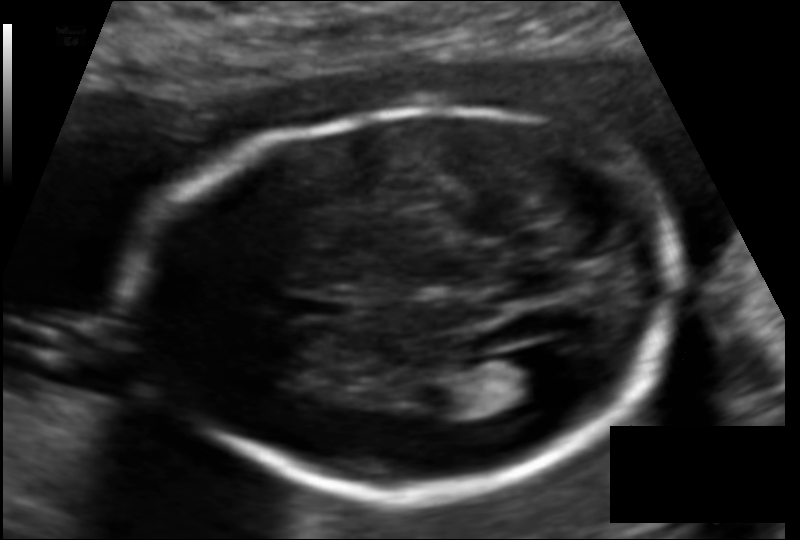
In this fetal head ultrasound, give bounding boxes for the head outline, cavum septum pellucidum (CSP), and lateral ventricle (LV), where visible. Image width: 91.1 mm.

Head: [158,109,680,492]
CSP: [289,293,350,319]
Lateral ventricle: [481,344,561,413]